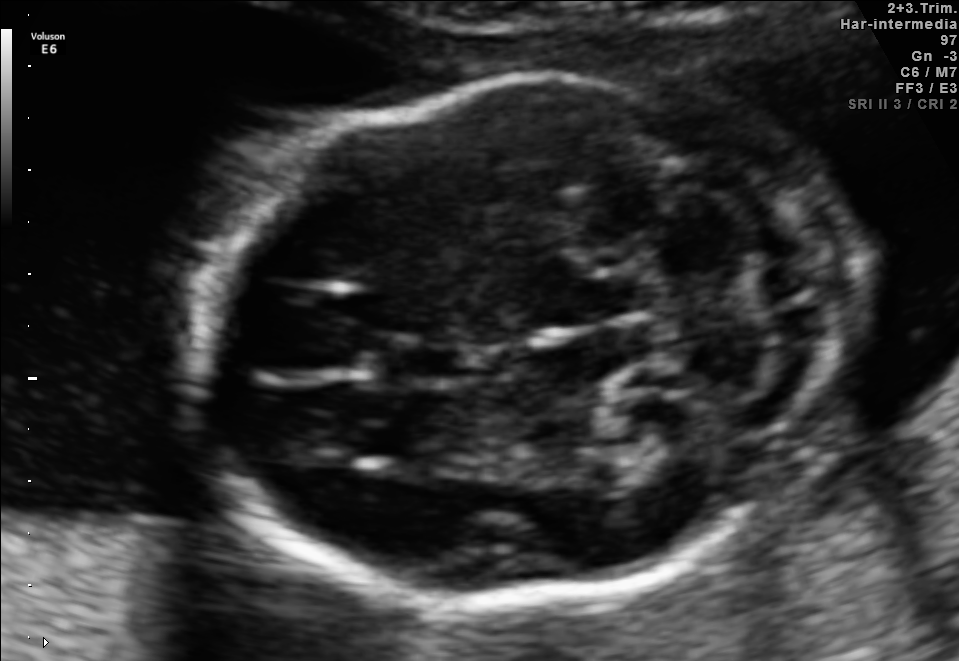
Fetal brain, trans-cerebellum plane. Where is the cavum septum pellucidum?

CSP bounding box: [390,337,478,382]